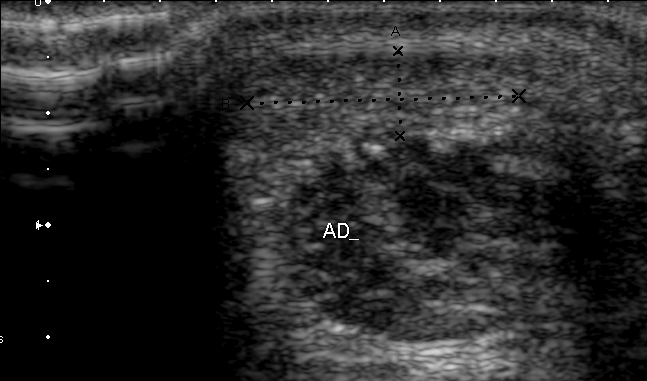
Which standard ultrasound plane is shown: fetal abdomen, fetal brain, fetal femur, fetal thorax, maternal cervix, or other? If it's fetal brain and one of the three standard brain planes (trans-thalamic, trans-cerebellum, trans-ventricular), name which.

Other